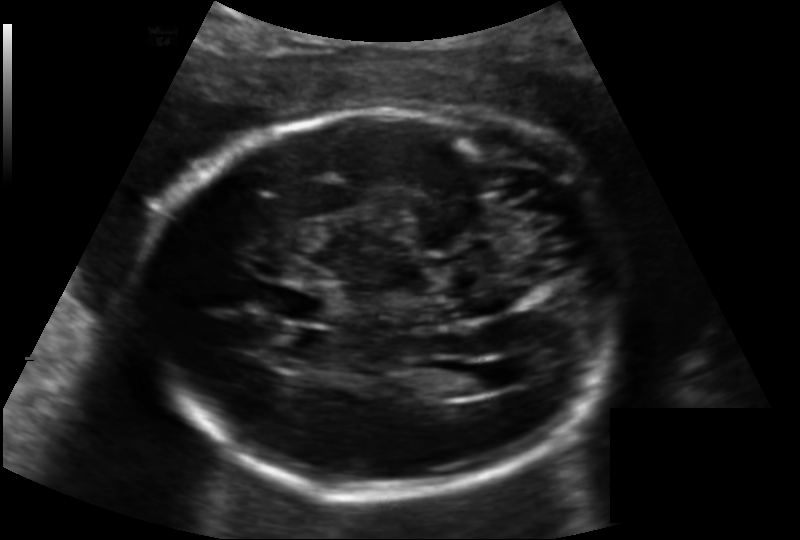
Fetal head ultrasound. Image width: 126.5 mm. Where is the lateral ventricle?

Lateral ventricle bounding box: [436,361,500,399]